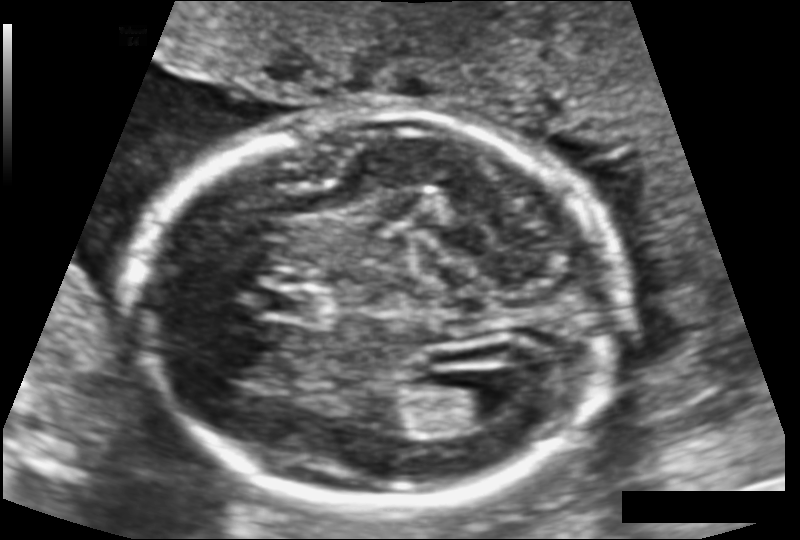
Fetal head ultrasound. Image width: 99.5 mm. Locate the lateral ventricle.

Lateral ventricle: [438,383,519,434]